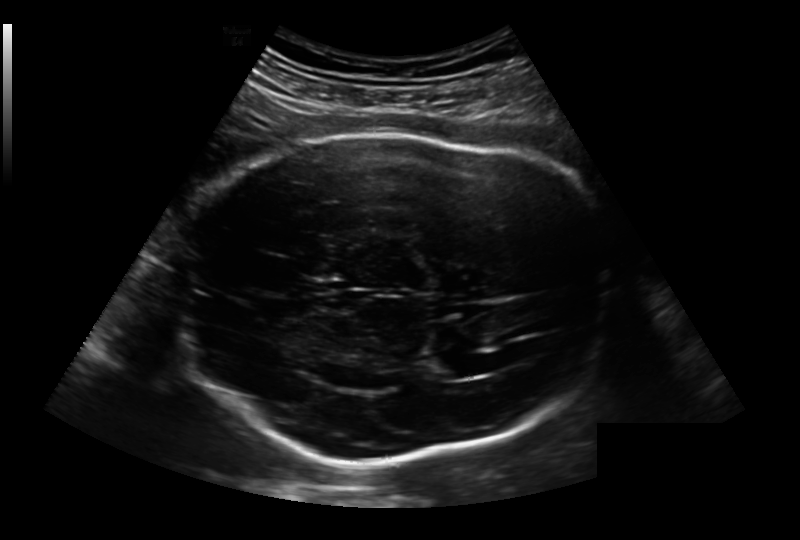
Fetal head ultrasound. Image width: 188.6 mm. Where is the lateral ventricle?

Lateral ventricle bounding box: [425,352,476,381]